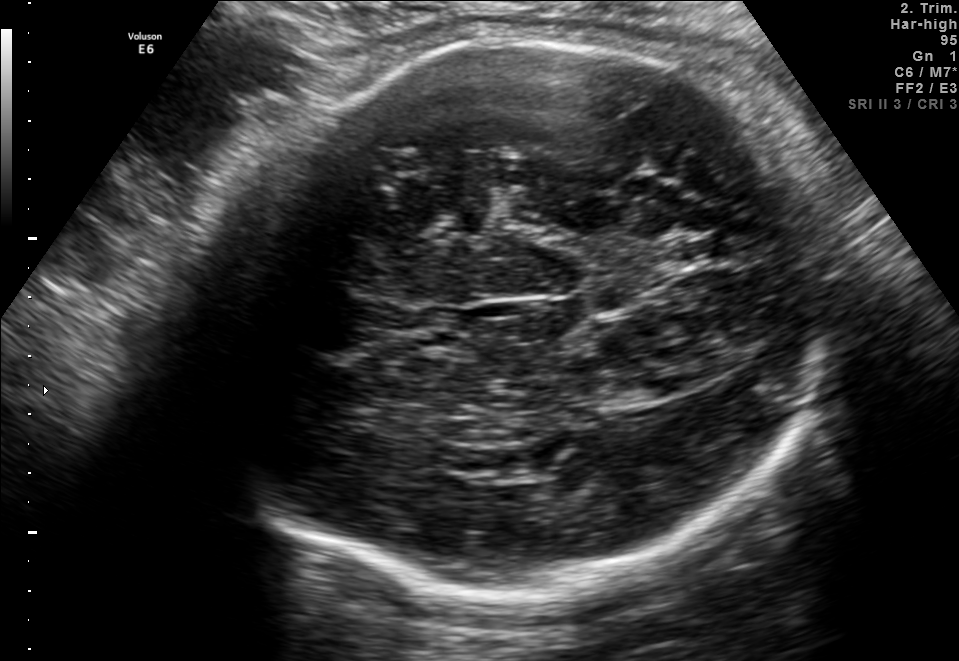
Fetal brain, trans-thalamic plane. Locate the fetal head.

Head: [181,37,816,602]